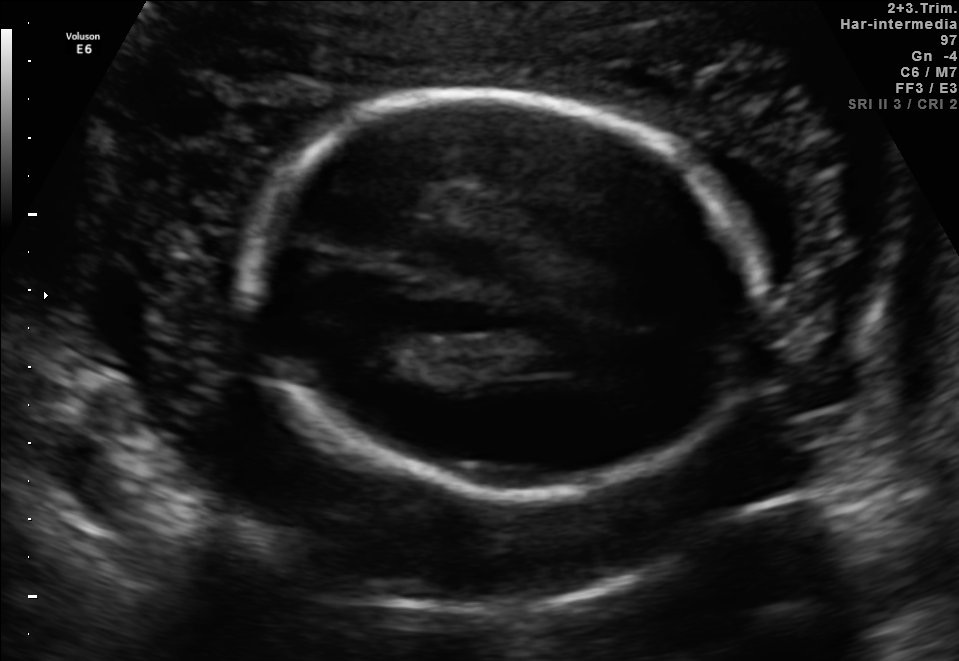
Fetal brain, trans-thalamic plane. Where is the fetal head?

Head bounding box: [250,98,765,499]